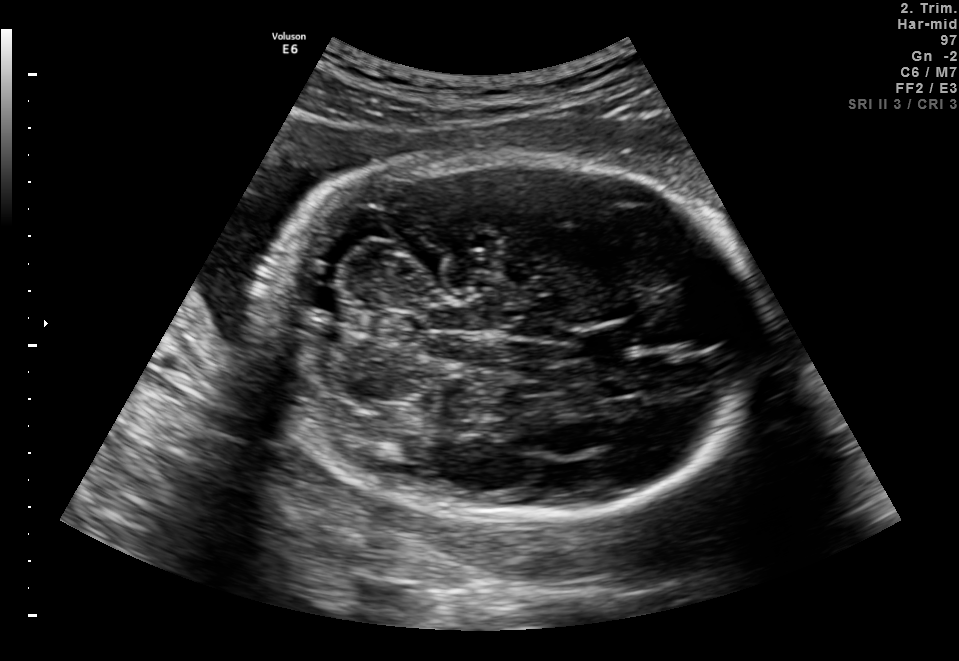
Fetal brain, trans-cerebellum plane. Locate the cavum septum pellucidum.

CSP: [568,318,638,362]